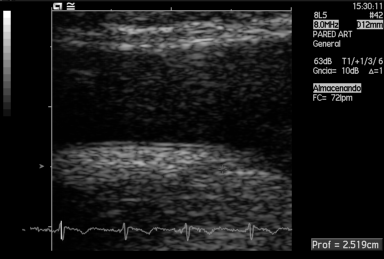
Classify this ultrasound image as one of these — fetal abdomen, fetal brain, fetal femur, fetal thorax, maternal cervix, or other. If it's fetal brain and one of the three standard brain planes (trans-thalamic, trans-cerebellum, trans-ventricular), name which.

Other